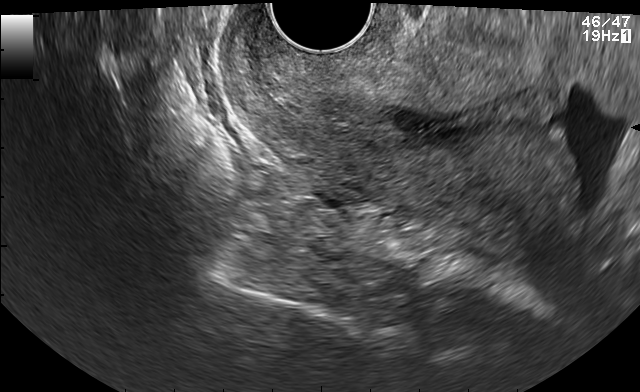
This is a 2D ultrasound frame. Does it show fetal abdomen, fetal brain, fetal femur, fetal thorax, maternal cervix, or other? If it's fetal brain and one of the three standard brain planes (trans-thalamic, trans-cerebellum, trans-ventricular), name which.

Maternal cervix